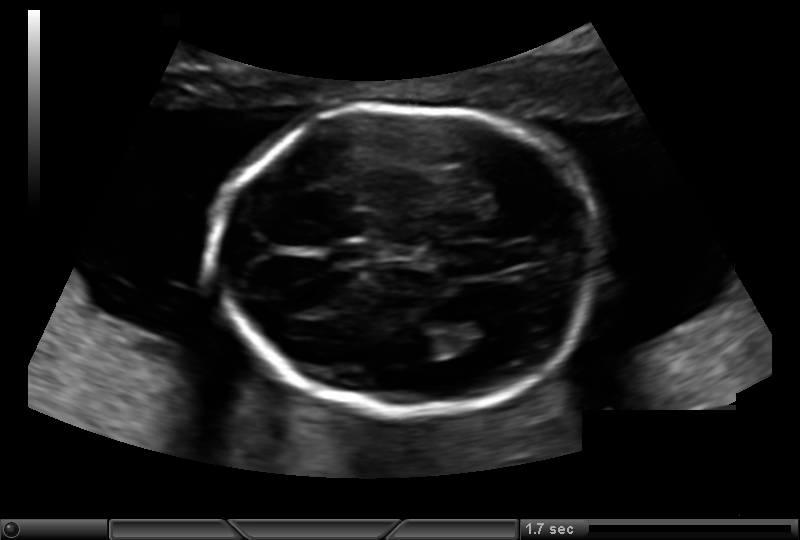
From this fetal ultrasound, estimate the head circumference (image width 107.7 mm).

Head circumference: 154.6 mm.